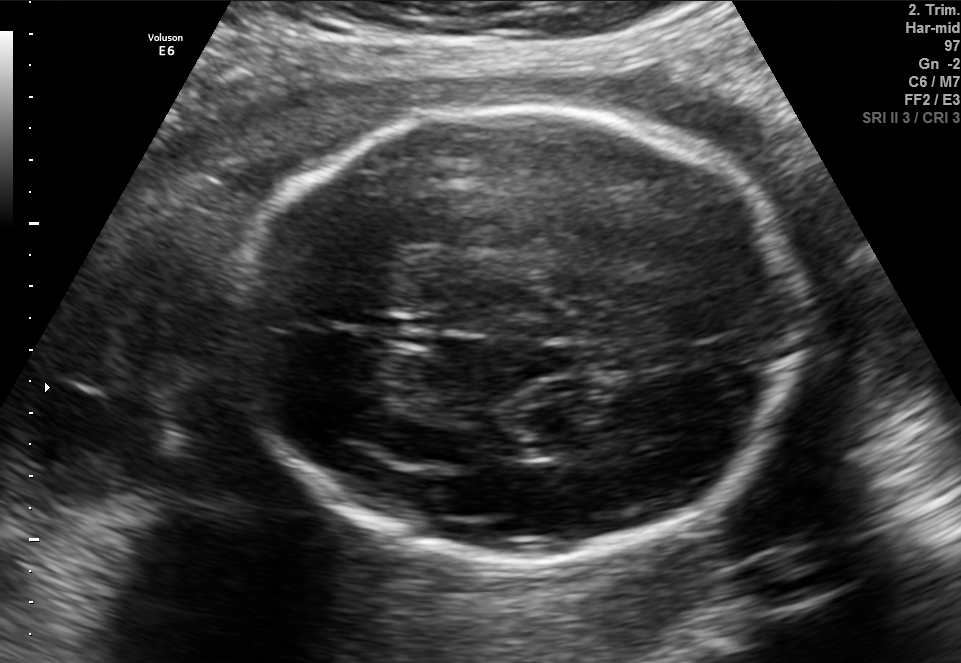
In this fetal brain, trans-thalamic plane, give bounding boxes for the head outline, cavum septum pellucidum (CSP), and lateral ventricle (LV), where visible.

Head: [220,107,799,558]